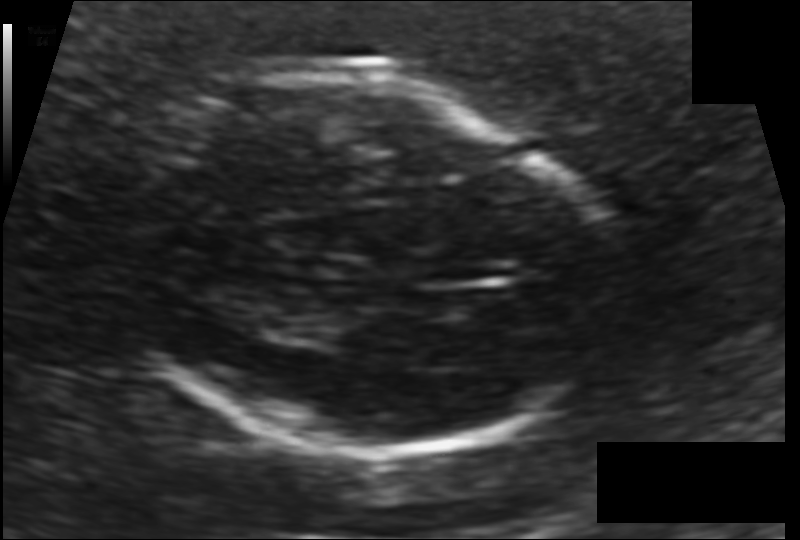
Fetal head ultrasound. Image width: 105.5 mm. Locate the fetal head.

Head: [113,78,608,452]